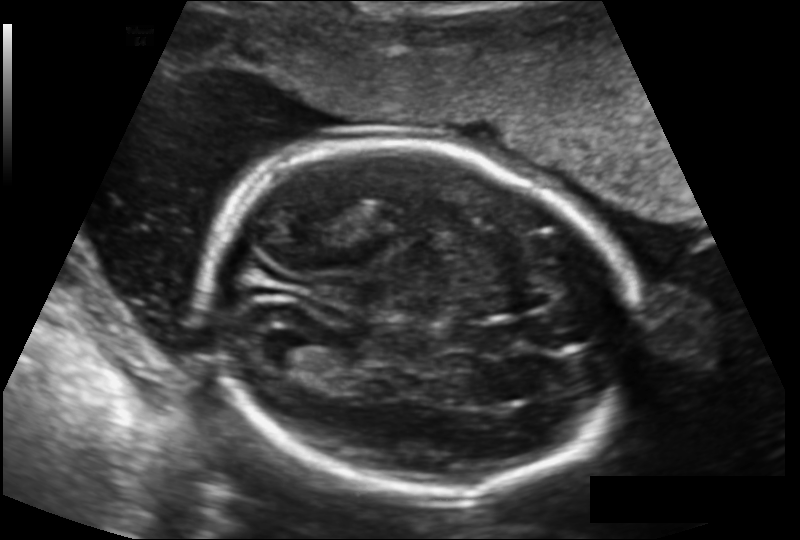
Fetal head ultrasound. Image width: 114.2 mm. Locate the lateral ventricle.

Lateral ventricle: [260,324,332,383]